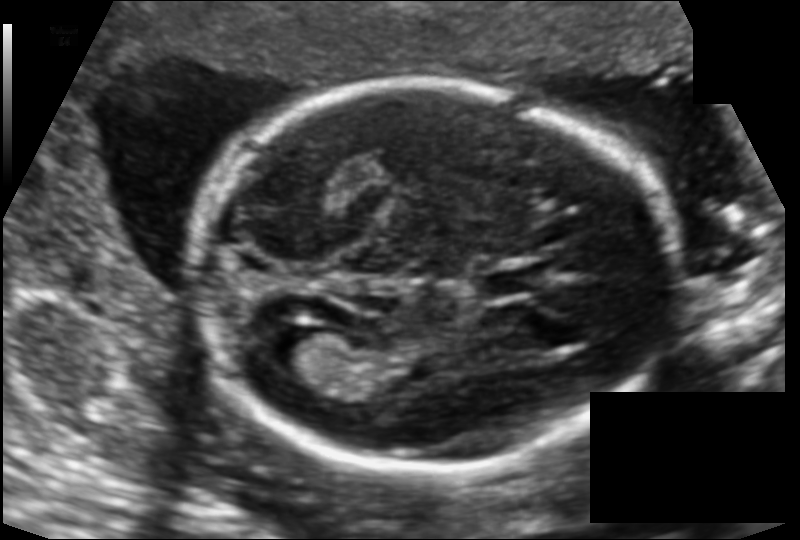
In this fetal head ultrasound, give the bounding box of the lateral ventricle. Image width: 98.8 mm.

[255,312,344,387]